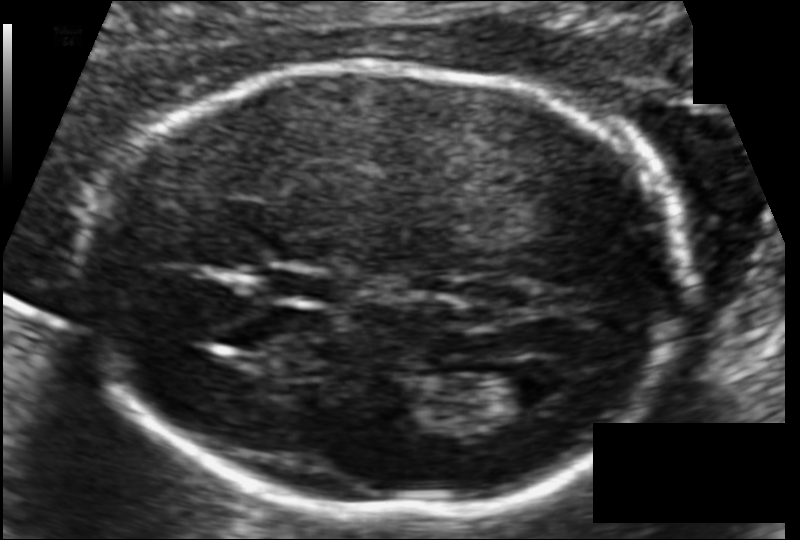
Estimate the fetal head circumference from this 2D ultrasound.

Head circumference: 173.3 mm (image width 81.8 mm).